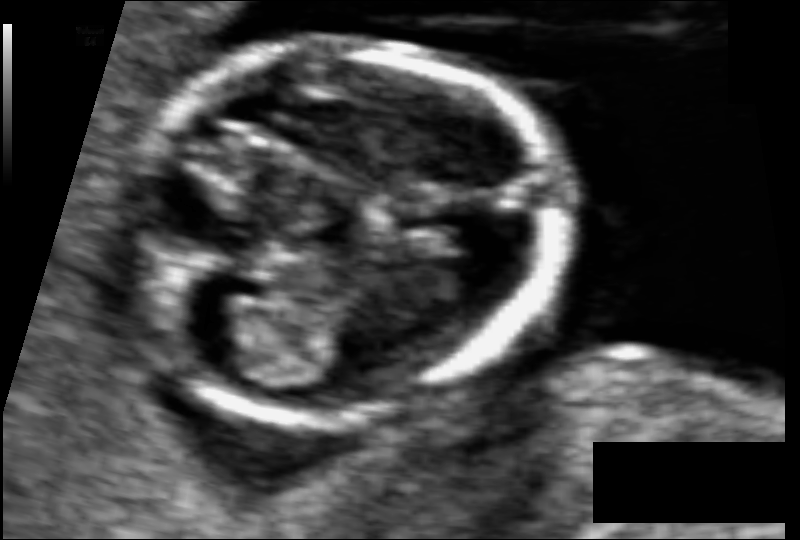
Measure the fetal head circumference shown in this ultrasound image. Image width: 47.6 mm.

Head circumference: 79.5 mm.